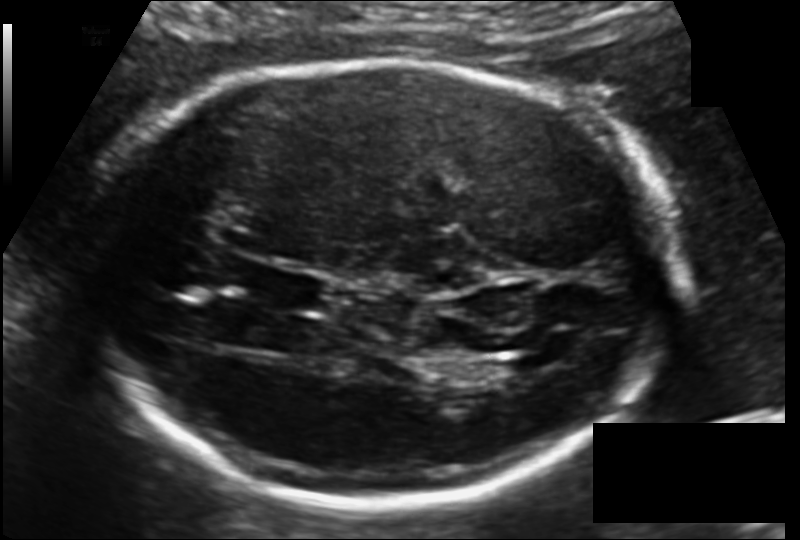
Fetal head ultrasound. Image width: 107.8 mm. Where is the fetal head?

Head bounding box: [84,59,674,511]